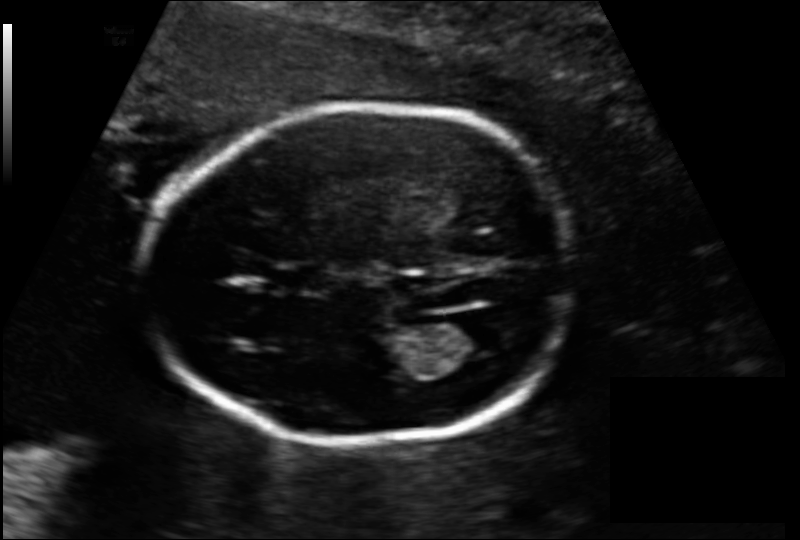
Fetal head ultrasound. Image width: 109.4 mm. Locate the lateral ventricle.

Lateral ventricle: [435,304,510,364]